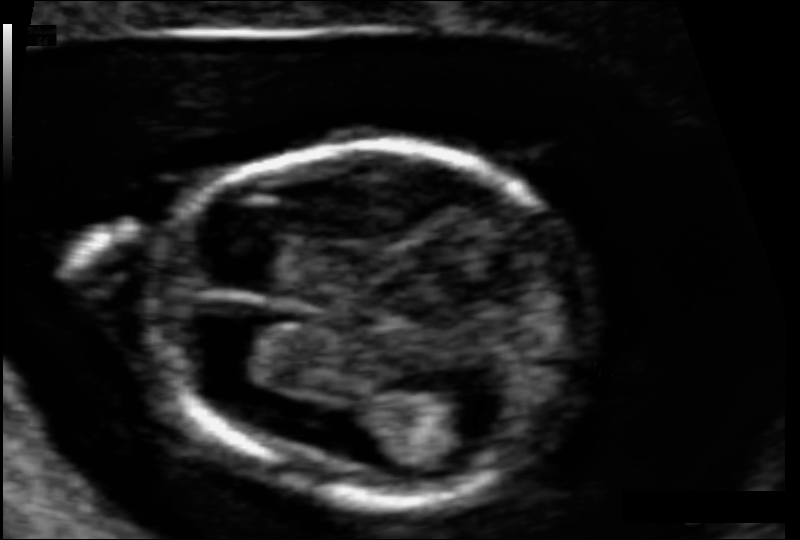
Fetal head ultrasound. Image width: 50.1 mm. Locate the fetal head.

Head: [149,145,592,502]